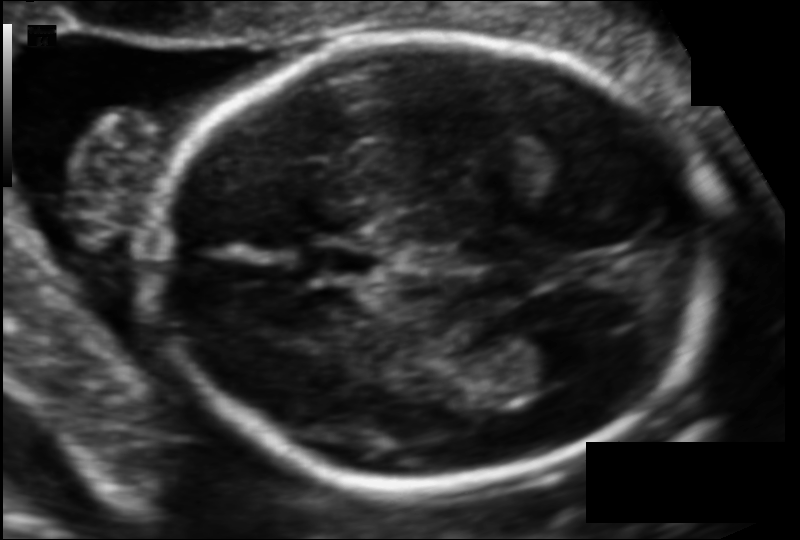
What is the fetal head circumference? Image width is 81.4 mm.

166.8 mm